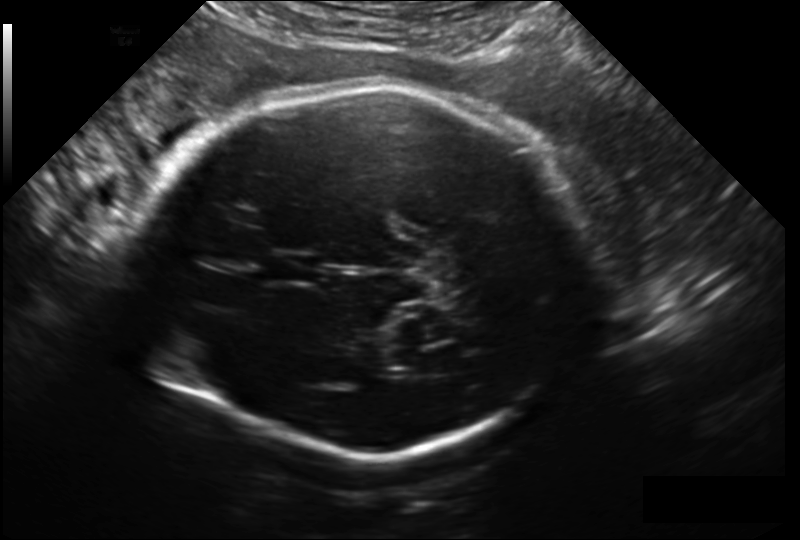
Fetal head ultrasound. Image width: 167.2 mm. Locate the fetal head and, if visible, the cavum septum pellucidum (CSP) and lateral ventricle (LV). Give bounding boxes as [x1,y1,x2,y2].

Head: [136,86,589,454]
CSP: [266,251,320,284]
Lateral ventricle: [386,349,443,376]